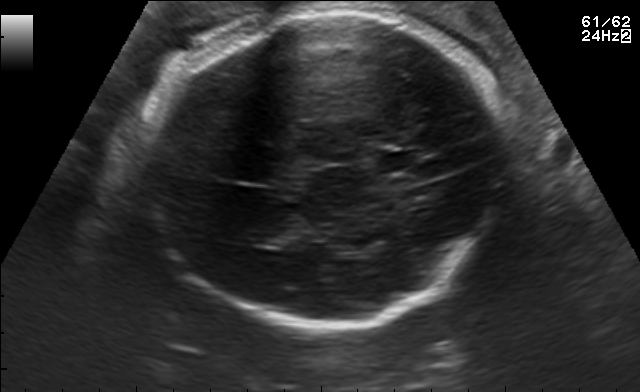
Fetal brain, trans-thalamic plane. Locate the cavum septum pellucidum.

CSP: [375,149,417,174]